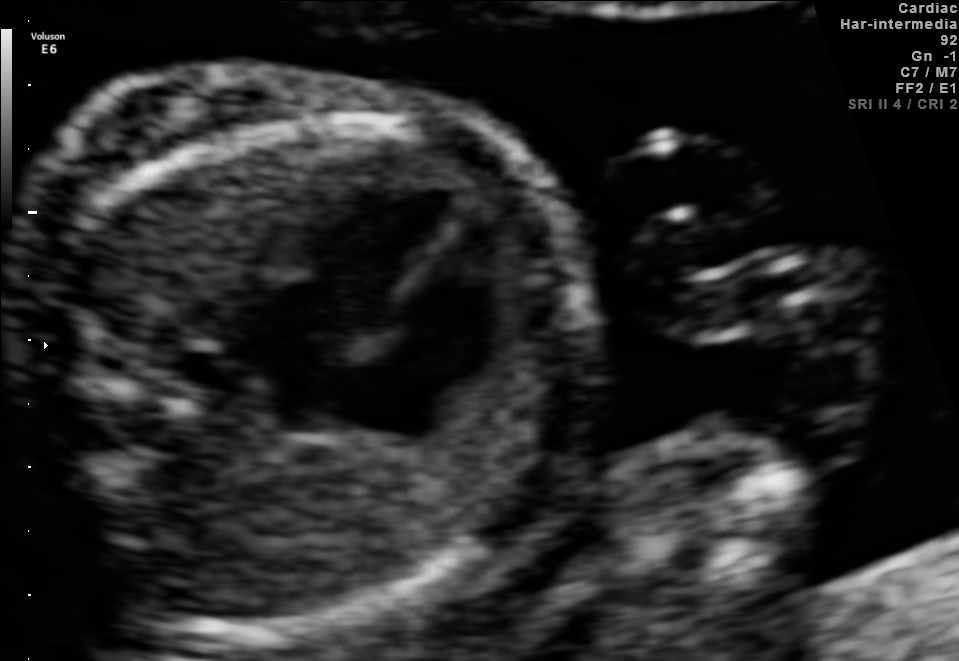
Identify the standard plane in this ultrasound image: fetal abdomen, fetal brain, fetal femur, fetal thorax, maternal cervix, or other. If it's fetal brain and one of the three standard brain planes (trans-thalamic, trans-cerebellum, trans-ventricular), name which.

Fetal thorax